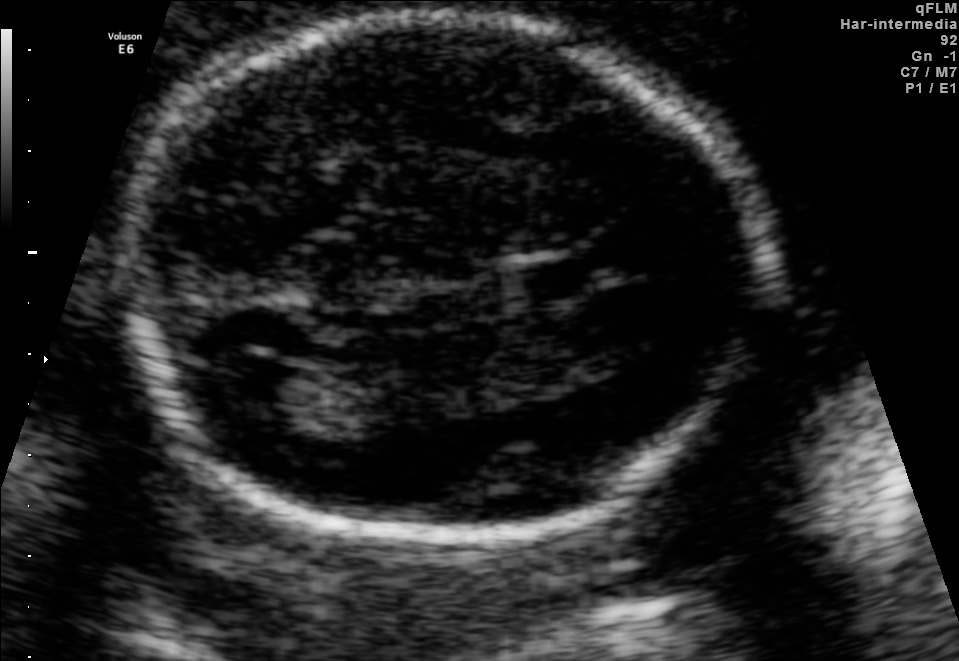
Fetal brain, trans-ventricular plane. Locate the fetal head.

Head: [101,6,796,561]